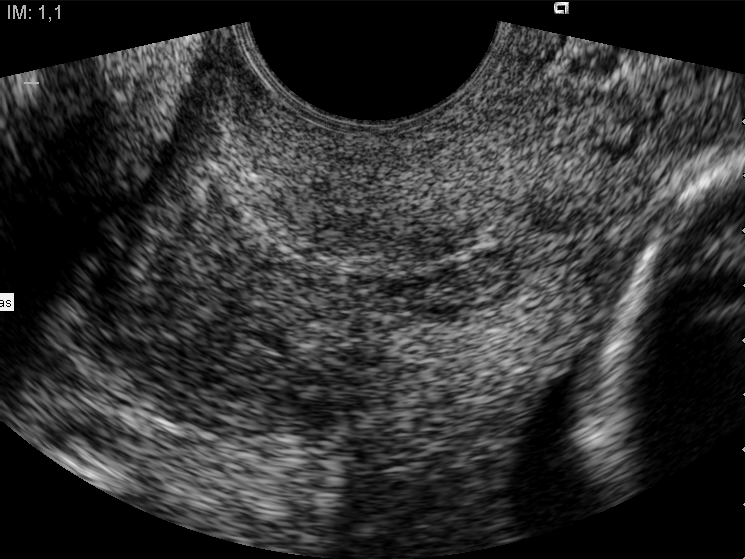
Identify the standard plane in this ultrasound image: fetal abdomen, fetal brain, fetal femur, fetal thorax, maternal cervix, or other. If it's fetal brain and one of the three standard brain planes (trans-thalamic, trans-cerebellum, trans-ventricular), name which.

Maternal cervix